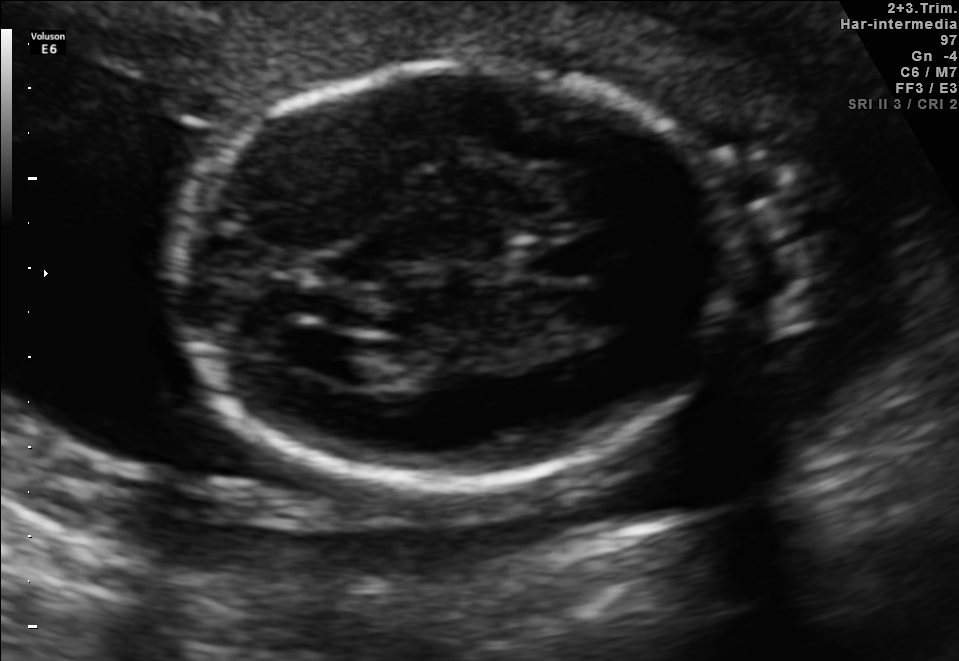
Fetal brain, trans-ventricular plane. Locate the fetal head and, if visible, the cavum septum pellucidum (CSP) and lateral ventricle (LV). Give bounding boxes as [x1,y1,x2,y2].

Head: [158,58,759,495]
CSP: [510,239,592,278]
Lateral ventricle: [266,316,370,387]